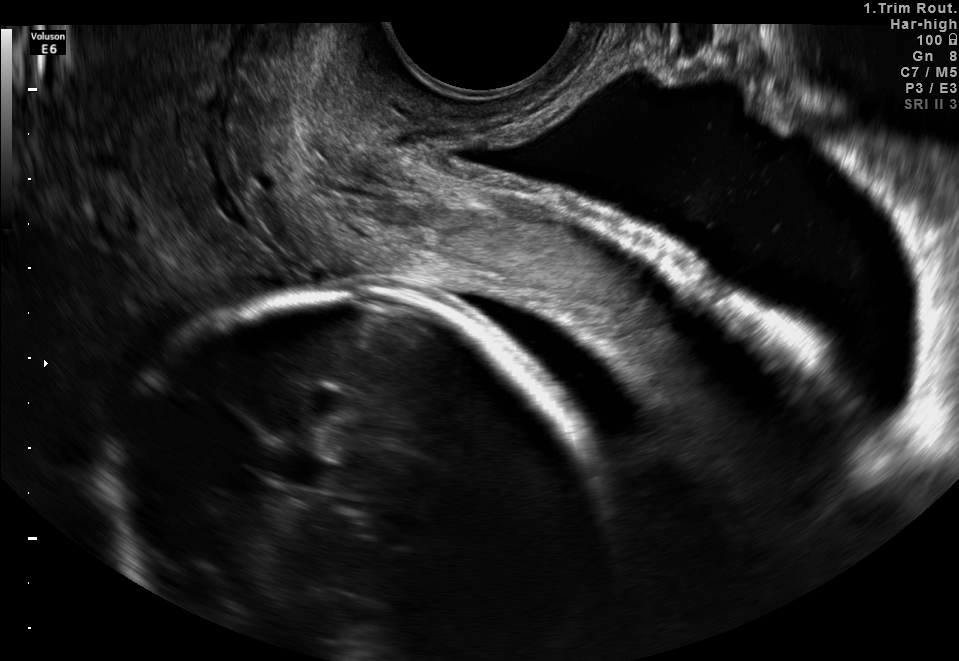
Classify this ultrasound image as one of these — fetal abdomen, fetal brain, fetal femur, fetal thorax, maternal cervix, or other. If it's fetal brain and one of the three standard brain planes (trans-thalamic, trans-cerebellum, trans-ventricular), name which.

Maternal cervix